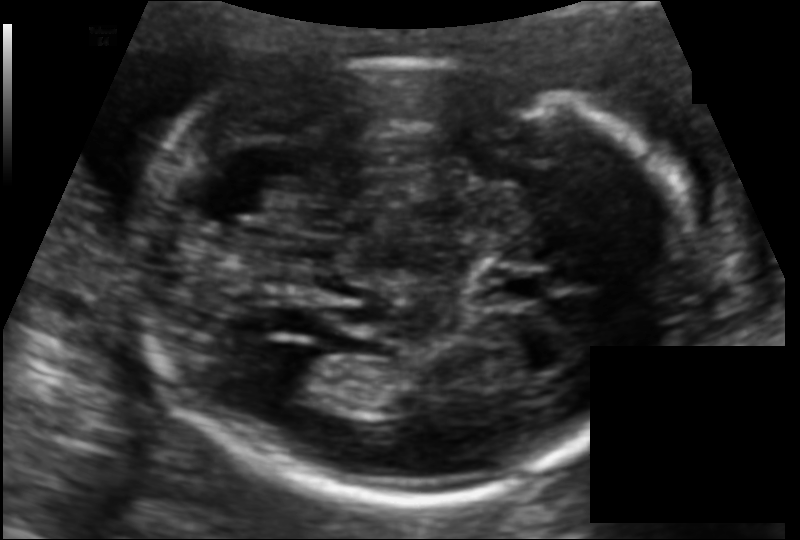
Fetal head ultrasound. Image width: 91.9 mm. Give [x1,y1,x2,y2] bounding boxes for each visible structure among: fetal head, CSP, LV.

Head: [137,60,687,500]
CSP: [478,260,556,311]
Lateral ventricle: [261,347,351,412]